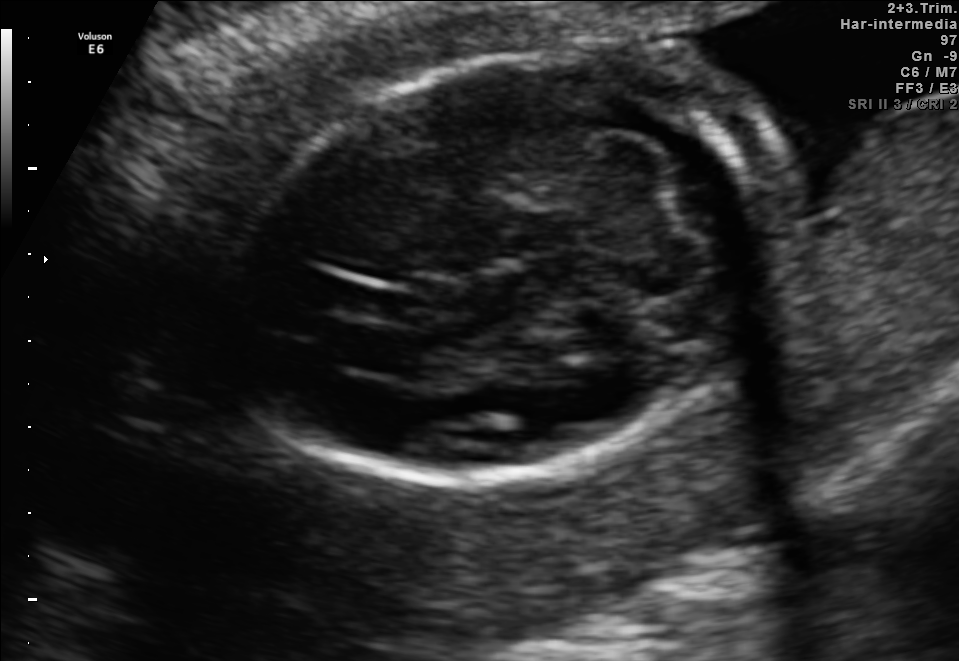
Fetal brain, trans-cerebellum plane. Locate the fetal head.

Head: [228,47,803,484]